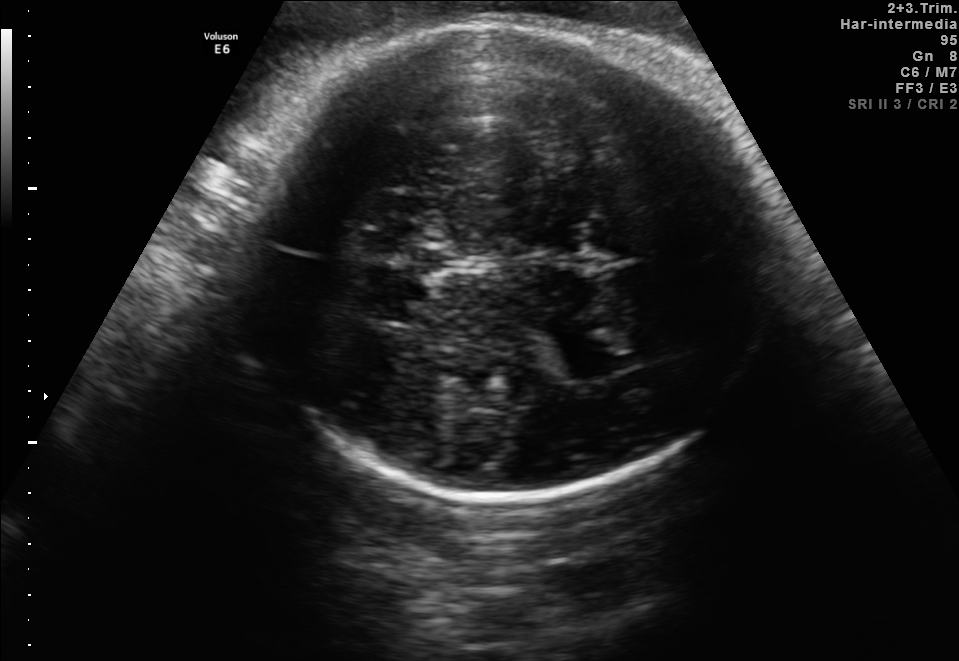
In this fetal brain, trans-thalamic plane, give the bounding box of the fetal head.

[240,24,781,501]